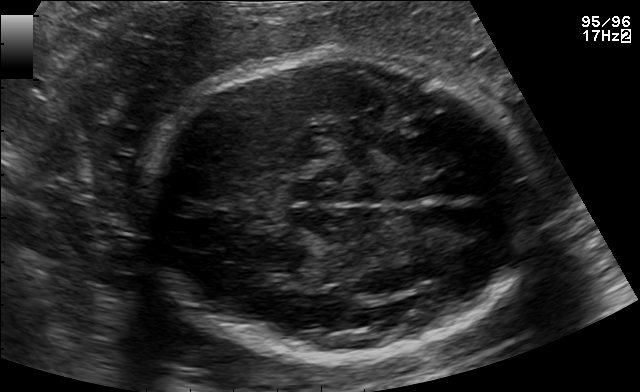
Fetal brain, trans-thalamic plane. Where is the fetal head?

Head bounding box: [146,55,529,358]